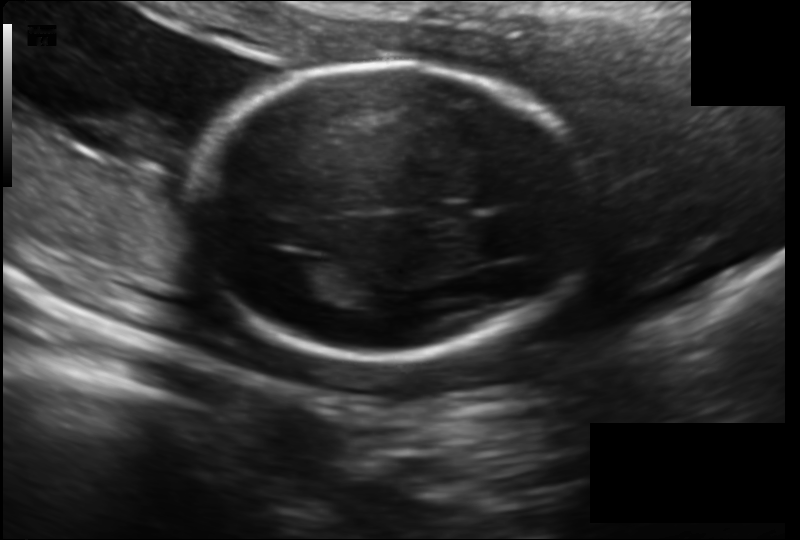
From this fetal ultrasound, estimate the head circumference (image width 126.8 mm).

Head circumference: 180.8 mm.